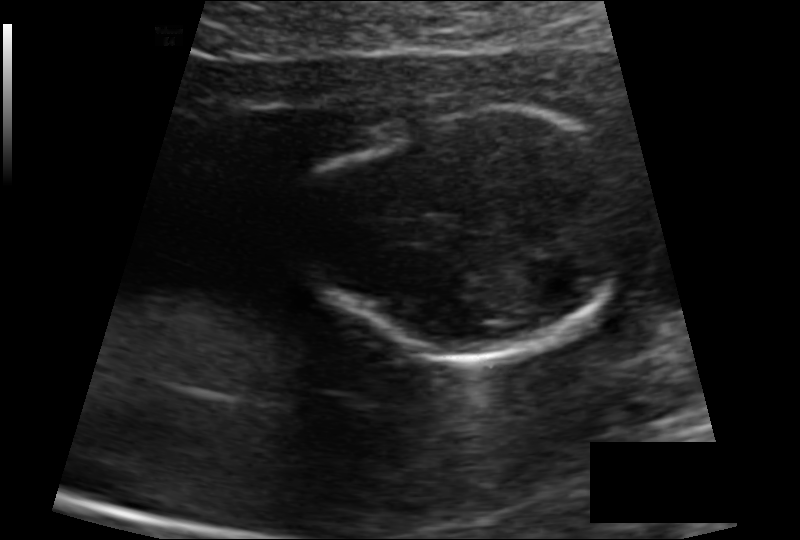
What is the fetal head circumference? Image width is 87.9 mm.

102.8 mm